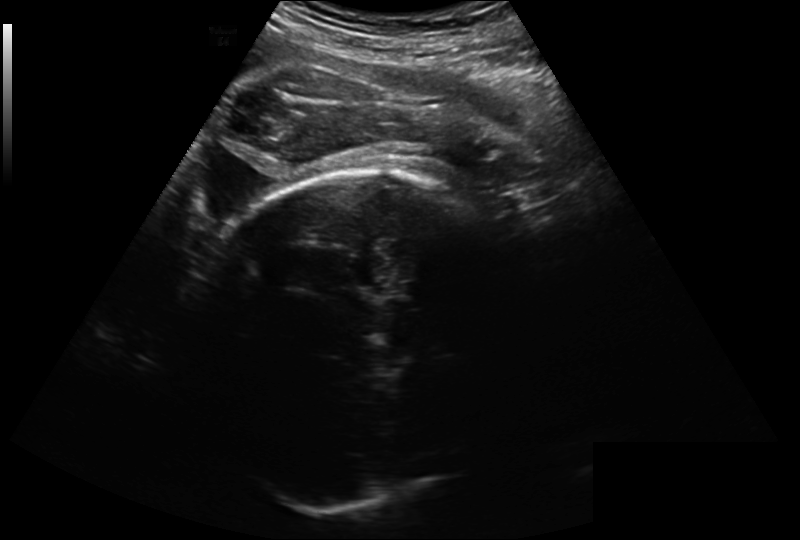
Fetal head ultrasound. Image width: 208.2 mm. Where is the fetal head?

Head bounding box: [181,170,536,512]